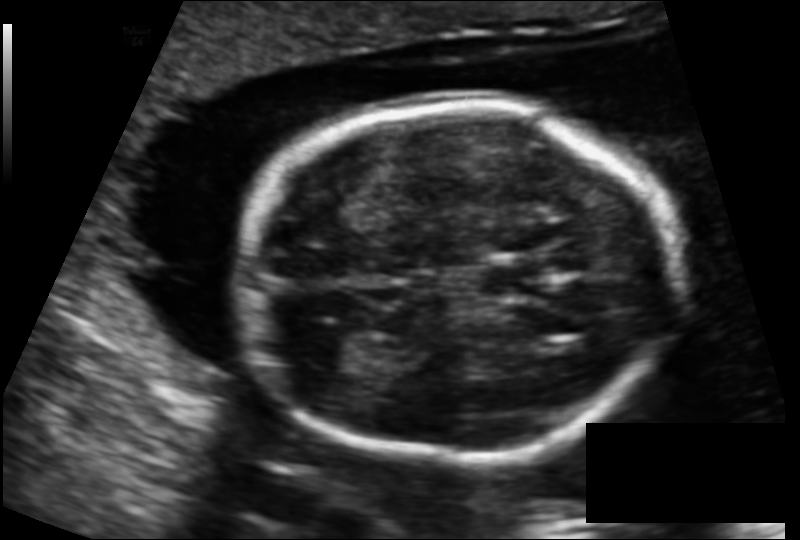
Fetal head ultrasound. Image width: 104.4 mm. Locate the fetal head.

Head: [239,103,679,465]